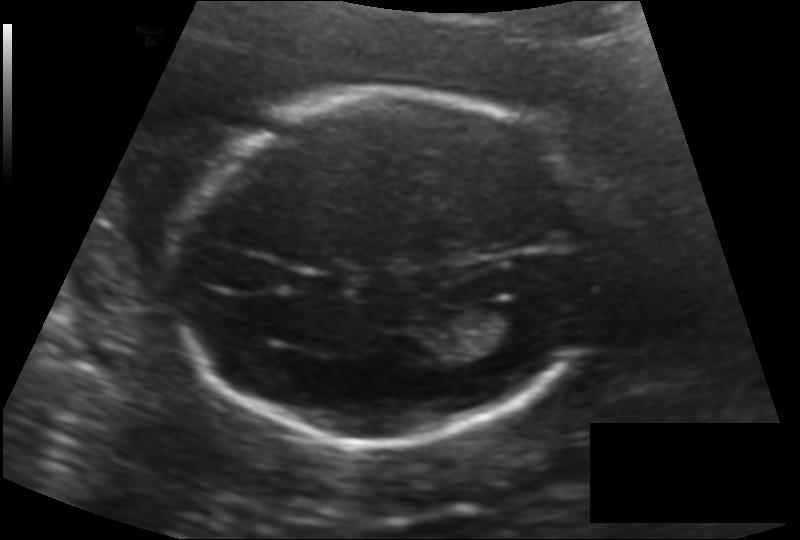
Fetal head ultrasound. Image width: 112.2 mm. Give [x1,y1,x2,y2] bounding boxes for each visible structure among: fetal head, CSP, LV.

Head: [169,91,594,445]
CSP: [295,273,347,295]
Lateral ventricle: [473,303,547,357]